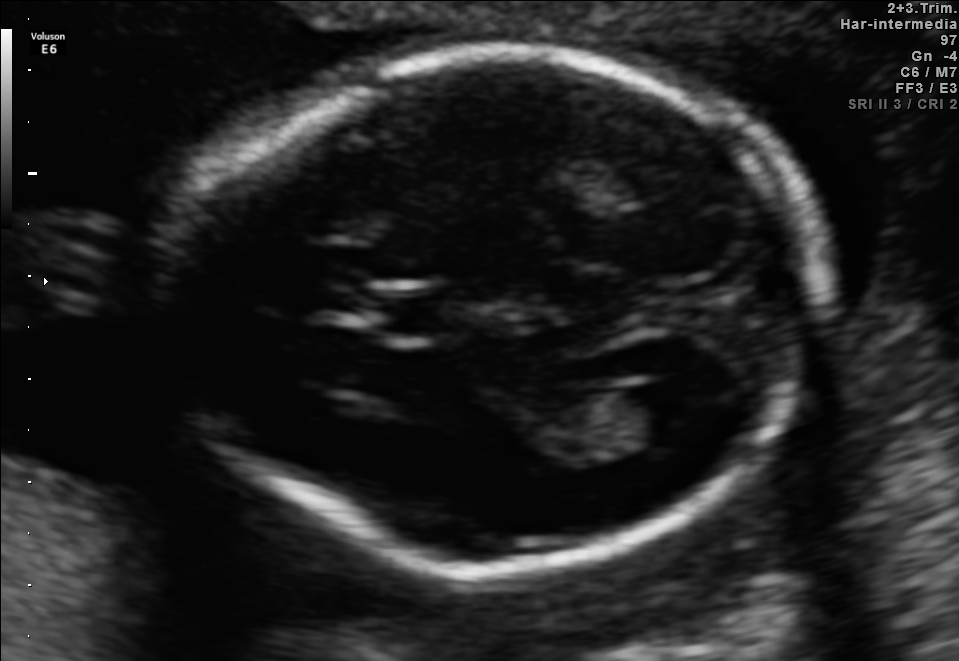
In this fetal brain, trans-ventricular plane, give the bounding box of the fetal head.

[149,37,840,588]